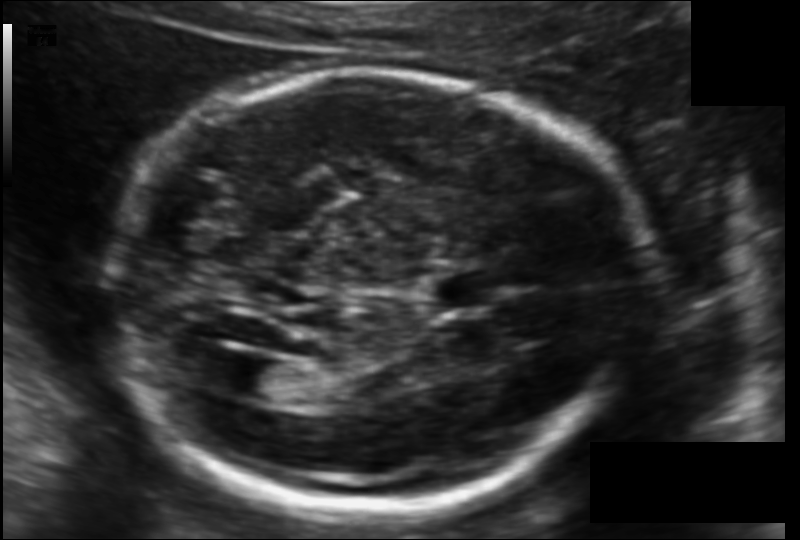
In this fetal head ultrasound, give the bounding box of the fetal head. Image width: 95.3 mm.

[104,69,634,510]